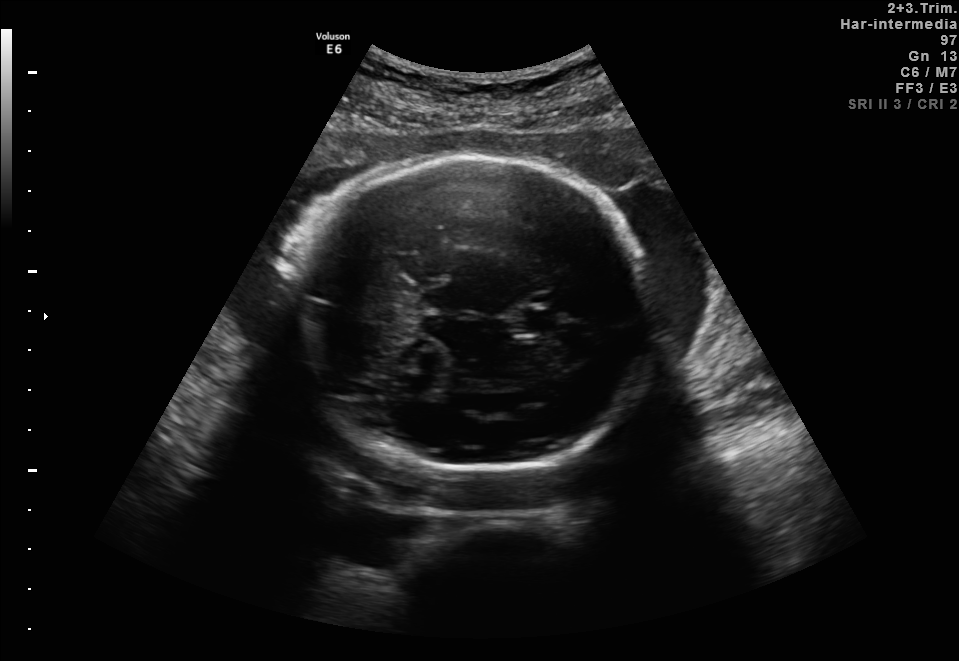
In this fetal brain, trans-thalamic plane, give bounding boxes for the head outline, cavum septum pellucidum (CSP), and lateral ventricle (LV), where visible.

Head: [293,155,658,468]
CSP: [522,308,558,332]